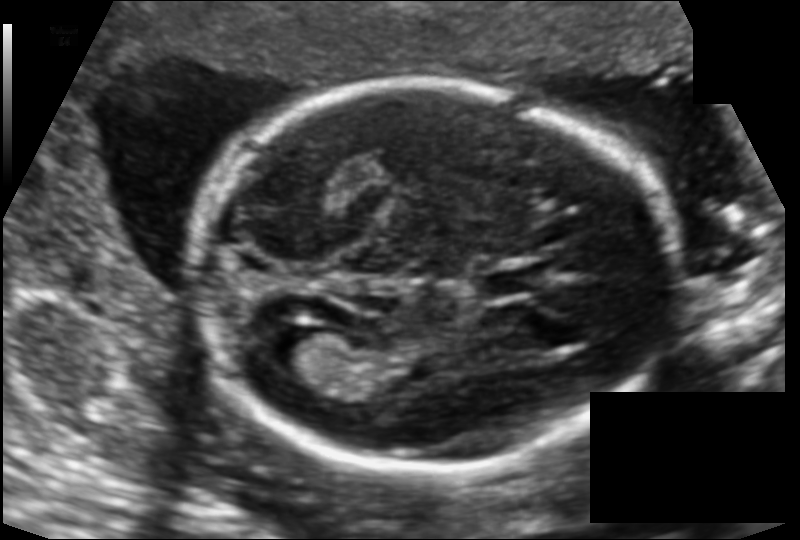
Fetal head ultrasound. Image width: 98.8 mm. Where is the lateral ventricle?

Lateral ventricle bounding box: [255,312,344,387]